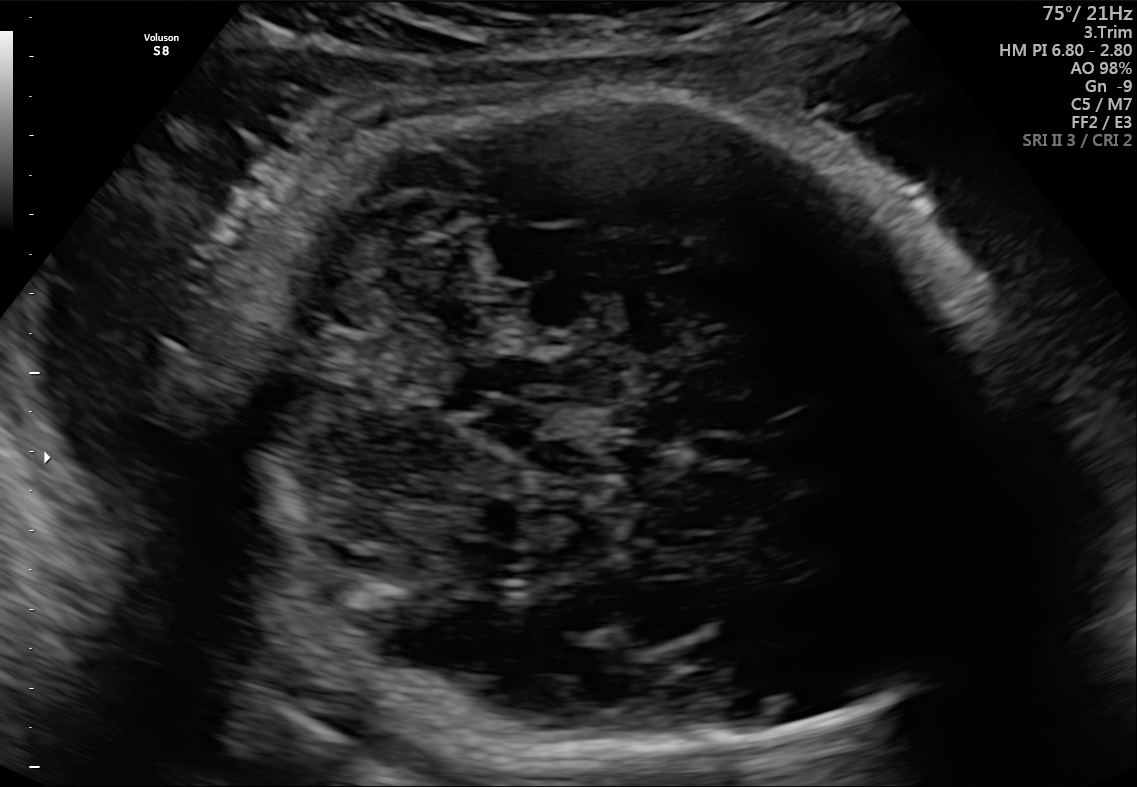
Fetal brain, trans-cerebellum plane. Give [x1,y1,x2,y2] bounding boxes for each visible structure among: fetal head, CSP, LV.

Head: [199,85,1014,762]